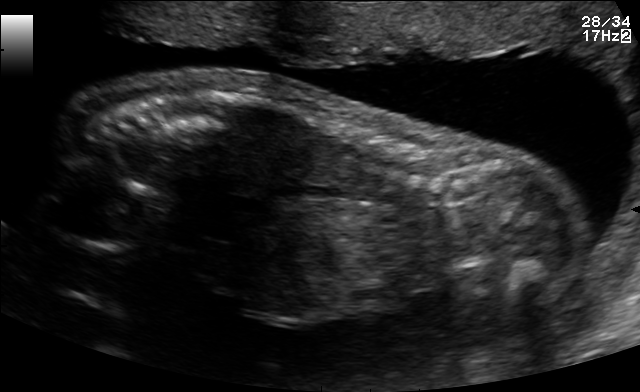
Classify this ultrasound image as one of these — fetal abdomen, fetal brain, fetal femur, fetal thorax, maternal cervix, or other. If it's fetal brain and one of the three standard brain planes (trans-thalamic, trans-cerebellum, trans-ventricular), name which.

Other